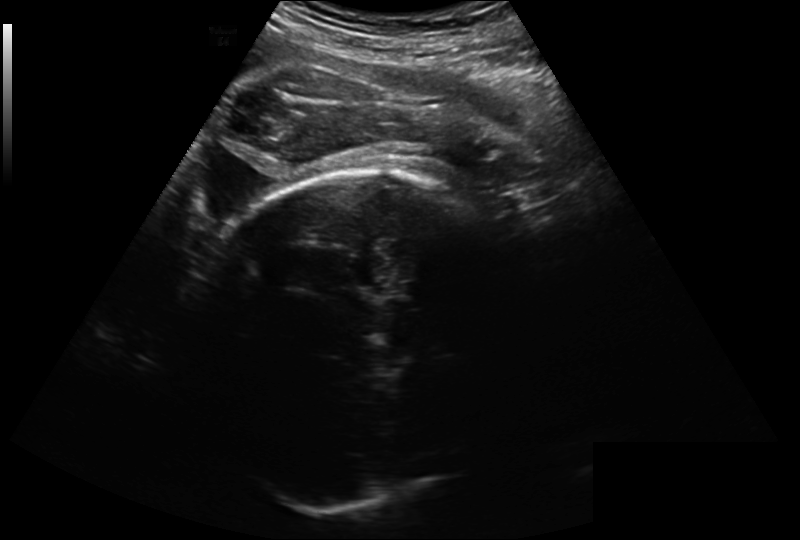
Fetal head ultrasound. Image width: 208.2 mm. Give [x1,y1,x2,y2] bounding boxes for each visible structure among: fetal head, CSP, LV.

Head: [181,170,536,512]